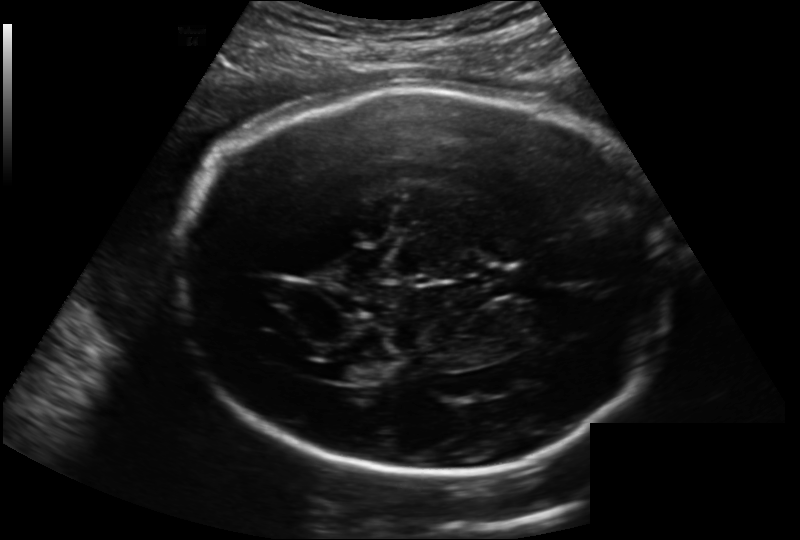
Fetal head ultrasound. Image width: 161.8 mm. Give [x1,y1,x2,y2] bounding boxes for each visible structure among: fetal head, CSP, LV.

Head: [179,87,668,477]
CSP: [479,258,540,302]
Lateral ventricle: [332,360,377,382]